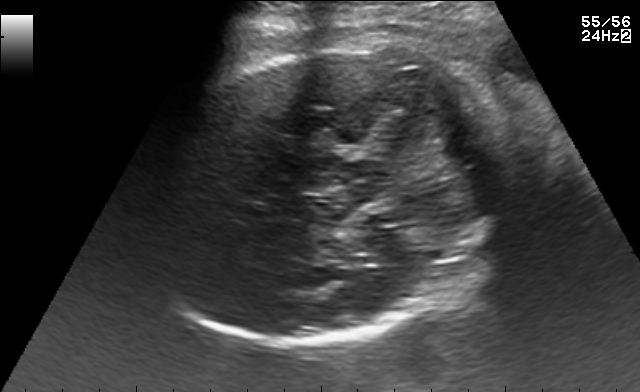
Fetal brain, trans-cerebellum plane. Where is the fetal head?

Head bounding box: [153,46,499,344]